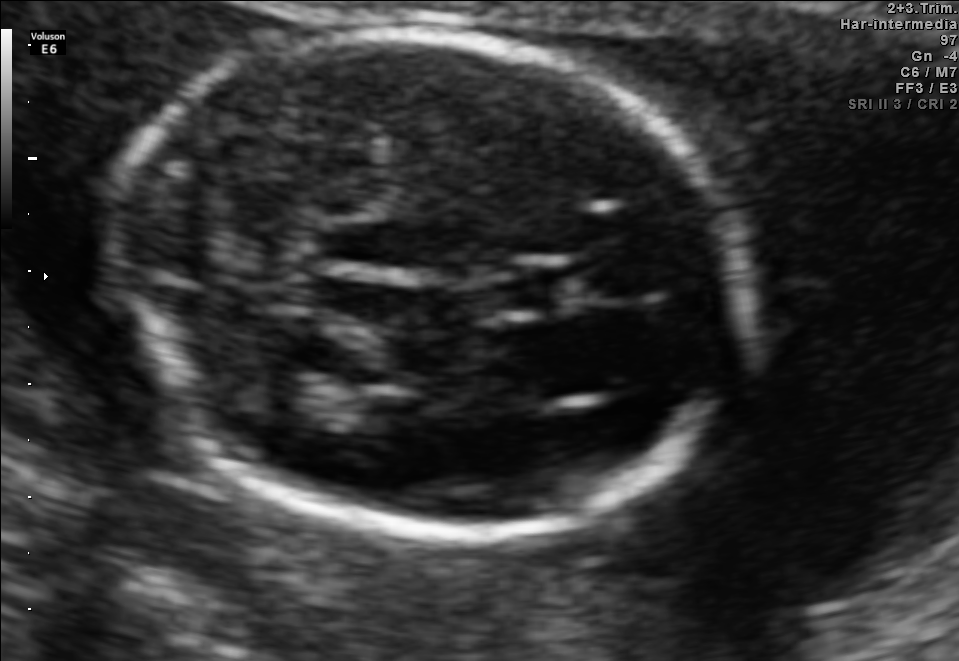
Fetal brain, trans-thalamic plane. Locate the fetal head.

Head: [106,32,755,535]